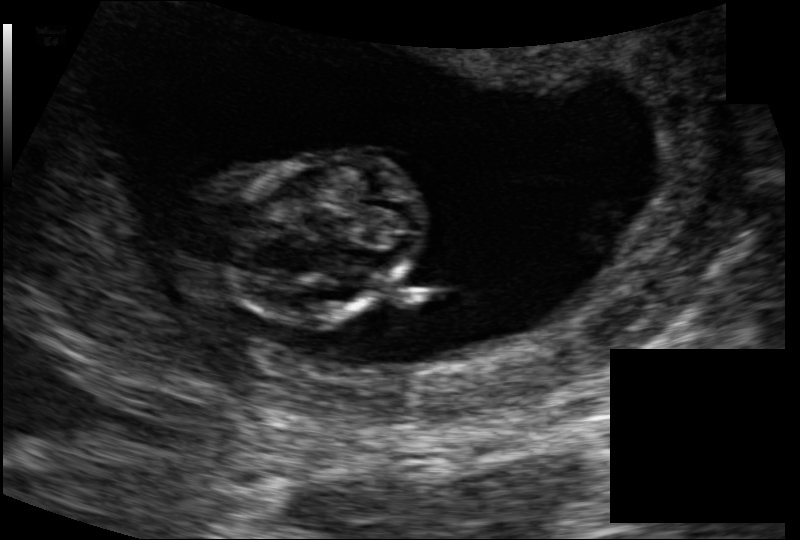
Measure the fetal head circumference shown in this ultrasound image. Image width: 92.7 mm.

Head circumference: 69.8 mm.